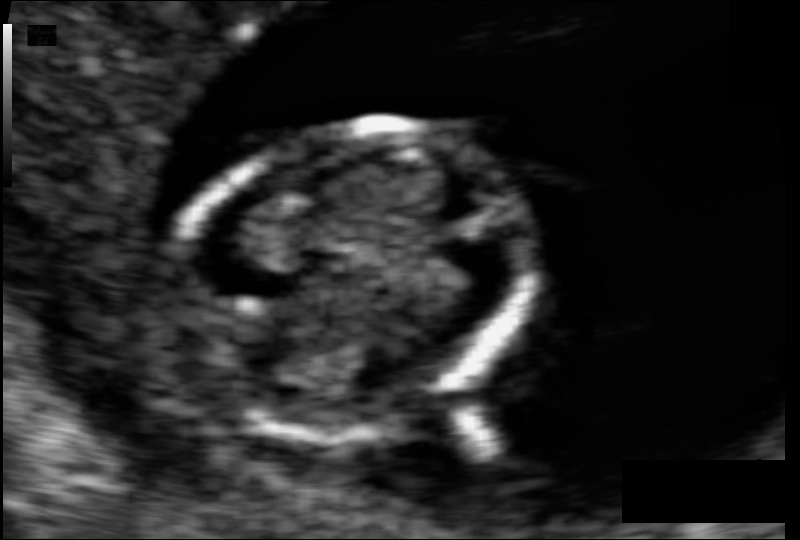
What is the fetal head circumference? Image width is 54.9 mm.

77.2 mm